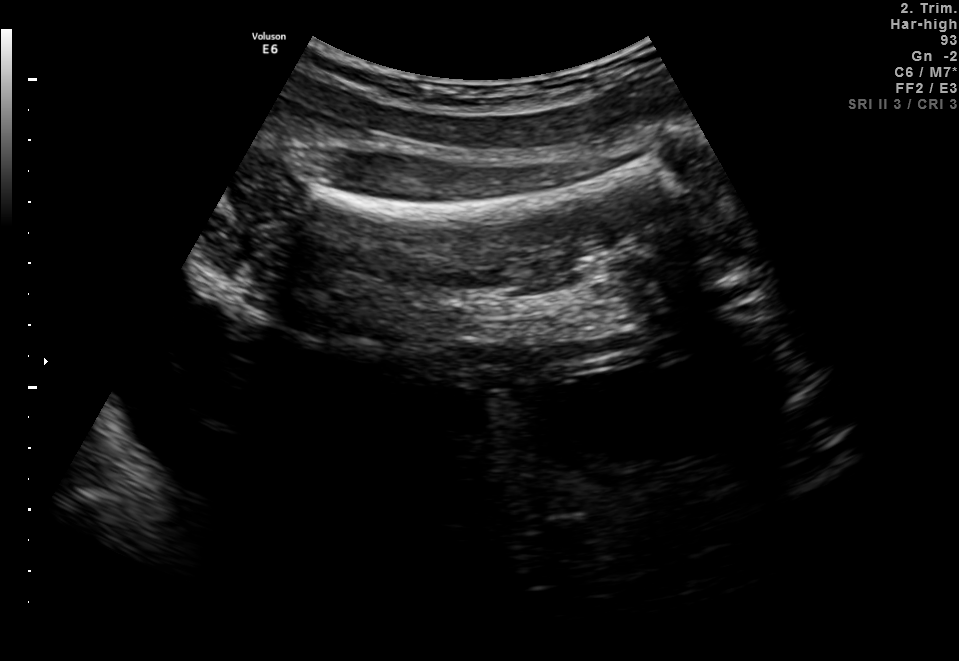
Identify the standard plane in this ultrasound image: fetal abdomen, fetal brain, fetal femur, fetal thorax, maternal cervix, or other. If it's fetal brain and one of the three standard brain planes (trans-thalamic, trans-cerebellum, trans-ventricular), name which.

Fetal femur